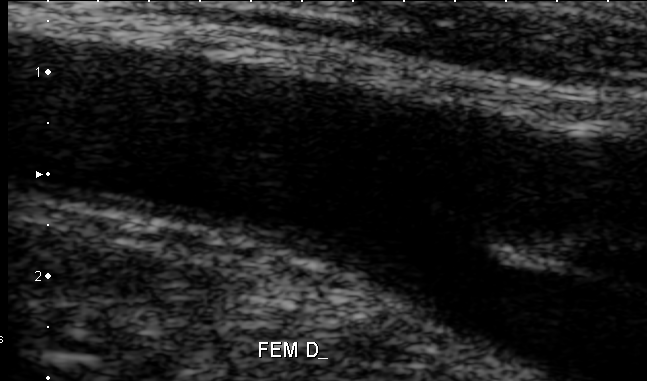
Identify the standard plane in this ultrasound image: fetal abdomen, fetal brain, fetal femur, fetal thorax, maternal cervix, or other. If it's fetal brain and one of the three standard brain planes (trans-thalamic, trans-cerebellum, trans-ventricular), name which.

Other